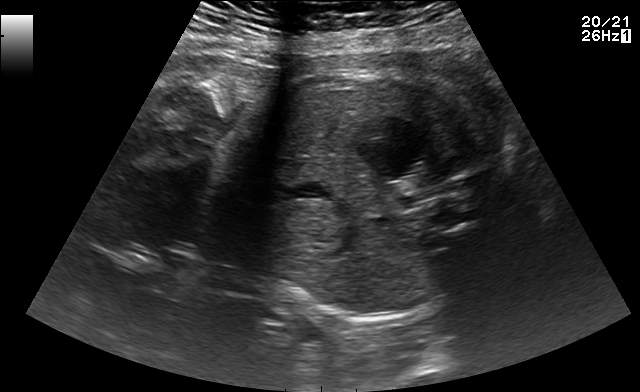
Classify this ultrasound image as one of these — fetal abdomen, fetal brain, fetal femur, fetal thorax, maternal cervix, or other. If it's fetal brain and one of the three standard brain planes (trans-thalamic, trans-cerebellum, trans-ventricular), name which.

Fetal abdomen